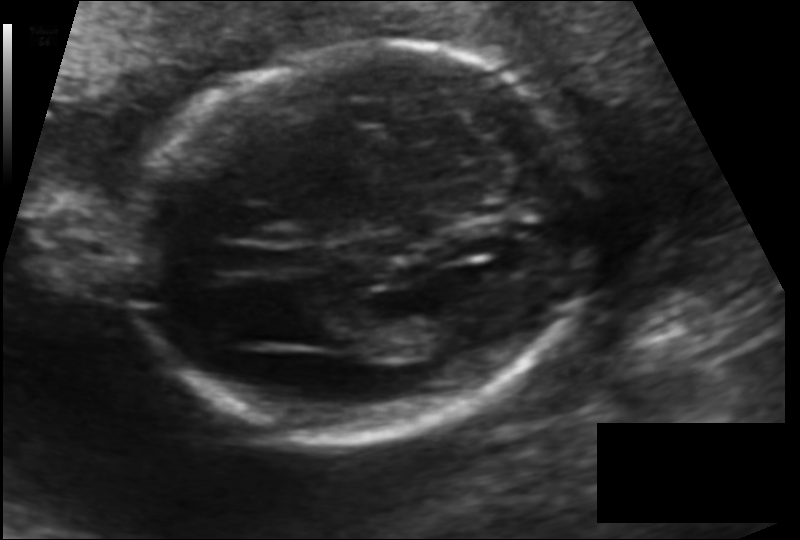
From this fetal ultrasound, estimate the head circumference (image width 96.4 mm).

Head circumference: 167.0 mm.